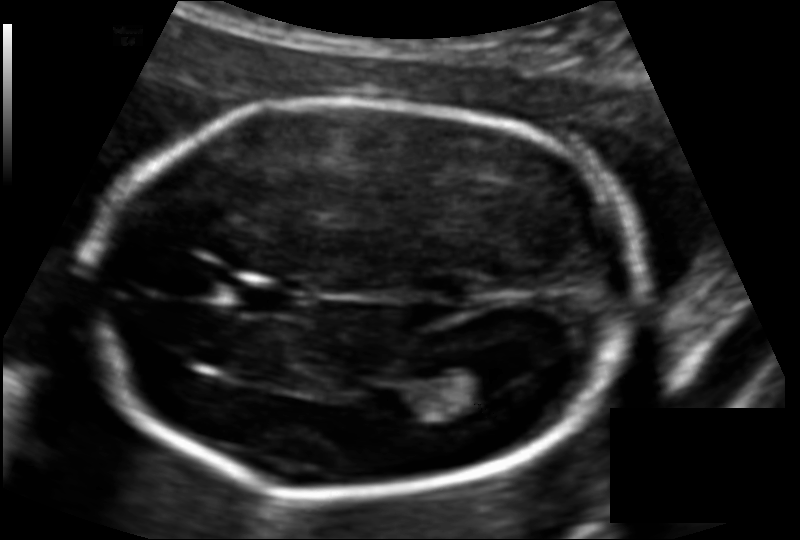
Measure the fetal head circumference shown in this ultrasound image. Image width: 93.9 mm.

Head circumference: 179.9 mm.